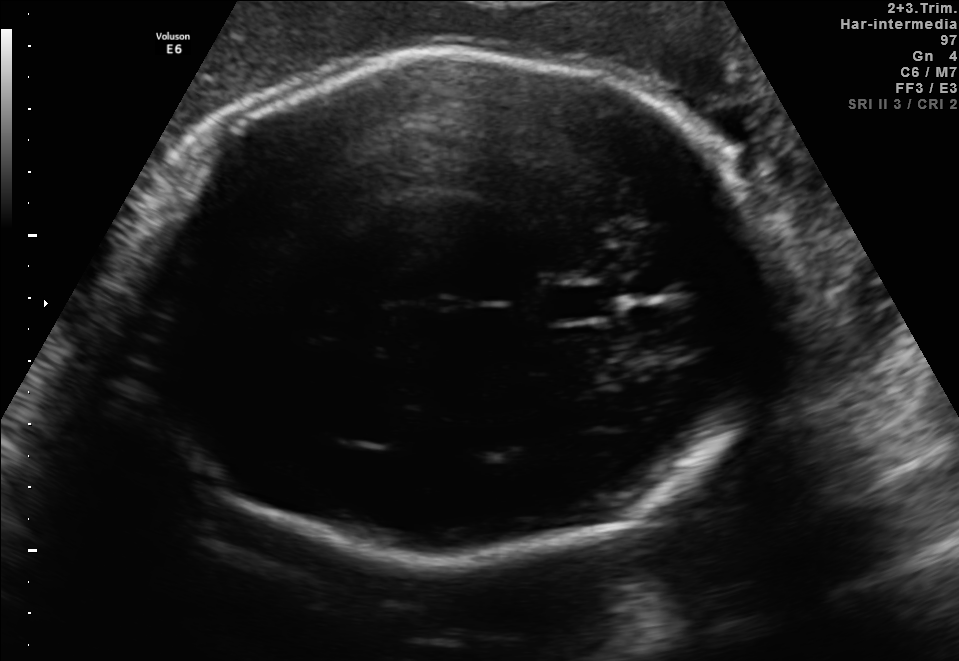
In this fetal brain, trans-thalamic plane, give the bounding box of the cavum septum pellucidum.

[544,281,613,323]